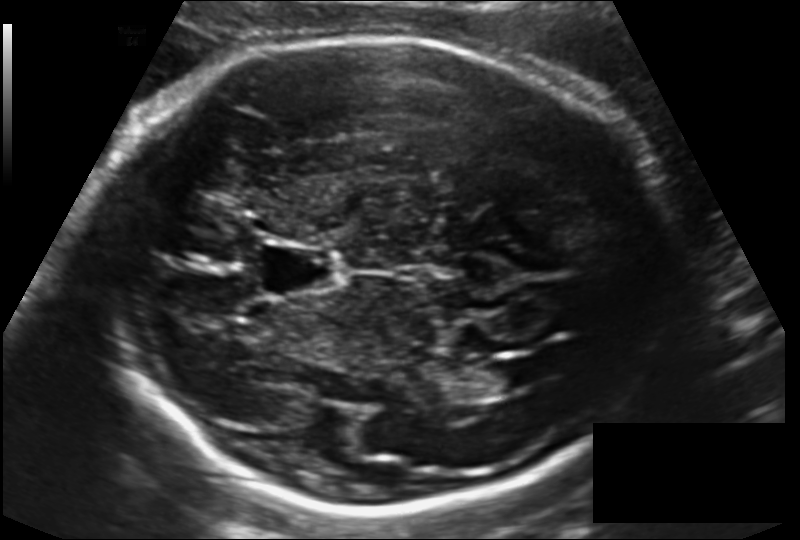
Fetal head ultrasound. Image width: 123.9 mm. Locate the fetal head.

Head: [94,37,669,515]